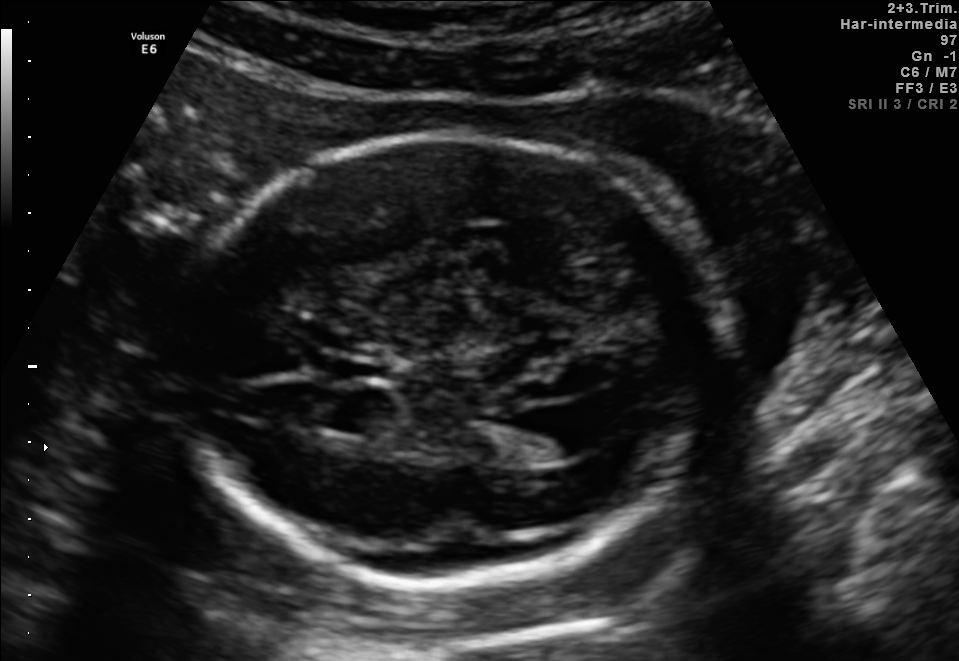
In this fetal brain, trans-ventricular plane, give the bounding box of the lateral ventricle.

[524,394,619,464]